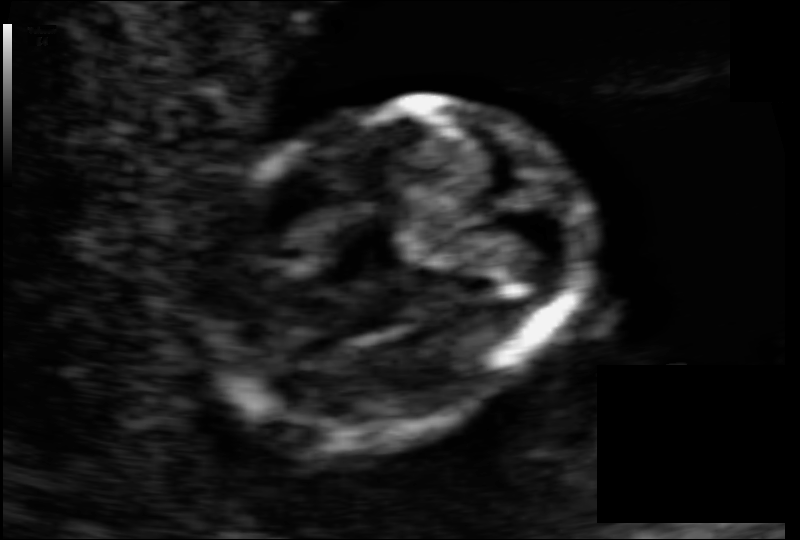
Estimate the fetal head circumference from this 2D ultrasound. Image width: 55.0 mm.

Head circumference: 81.4 mm.